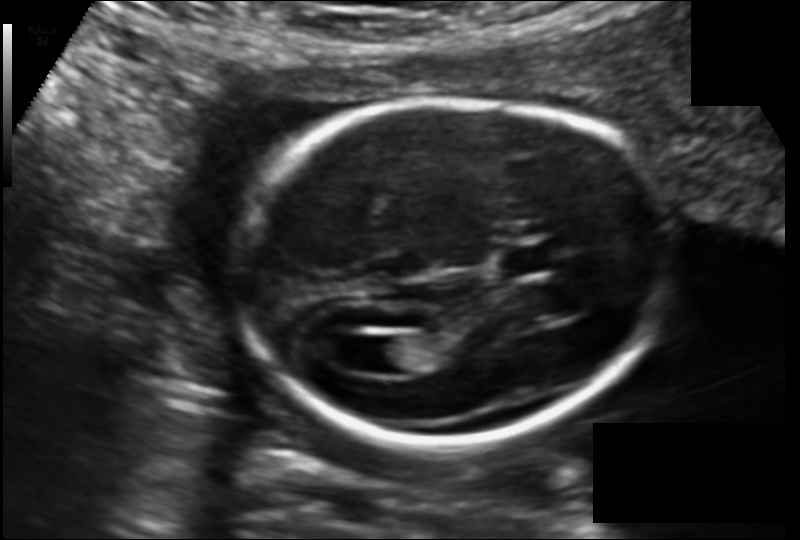
Fetal head ultrasound. Image width: 107.8 mm. Locate the fetal head and, if visible, the cavum septum pellucidum (CSP) and lateral ventricle (LV). Give bounding boxes as [x1,y1,x2,y2].

Head: [238,98,669,444]
CSP: [495,239,564,280]
Lateral ventricle: [366,335,420,374]